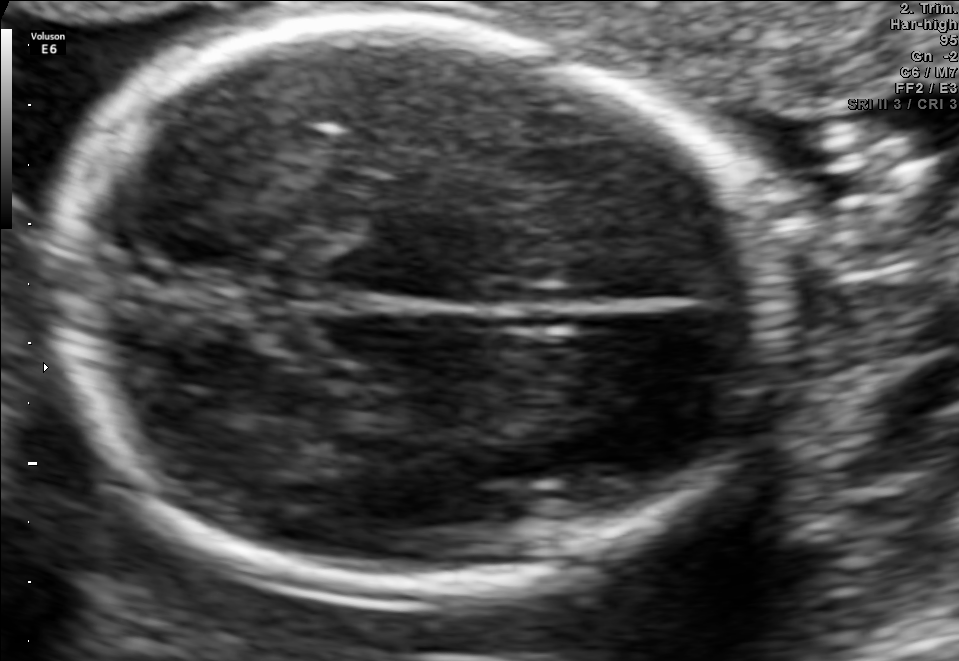
In this fetal brain, trans-thalamic plane, give bounding boxes for the head outline, cavum septum pellucidum (CSP), and lateral ventricle (LV), where visible.

Head: [52,23,759,586]